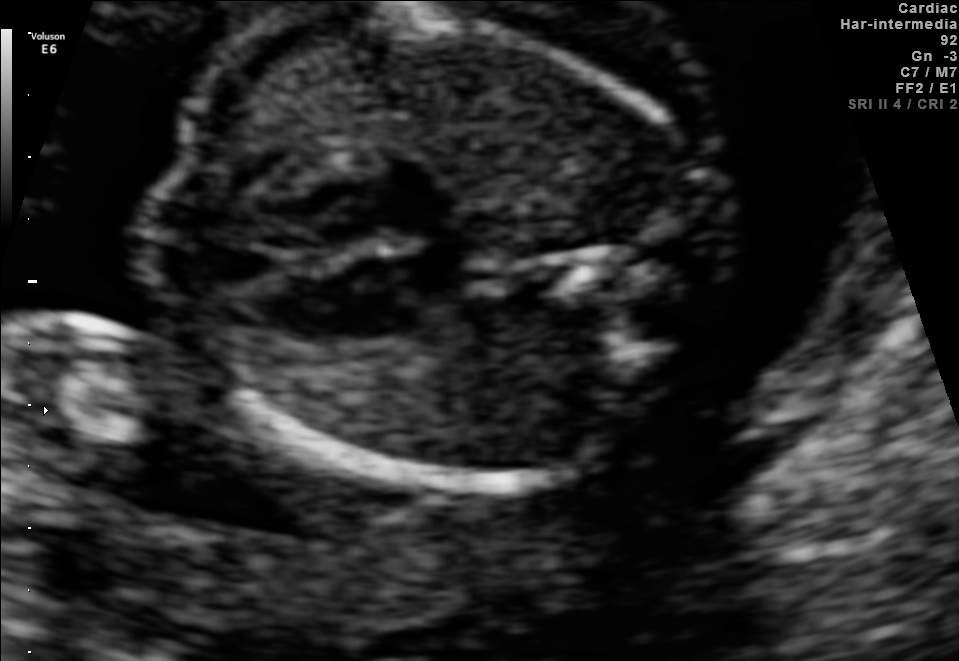
This is a 2D ultrasound frame. Does it show fetal abdomen, fetal brain, fetal femur, fetal thorax, maternal cervix, or other? If it's fetal brain and one of the three standard brain planes (trans-thalamic, trans-cerebellum, trans-ventricular), name which.

Fetal thorax